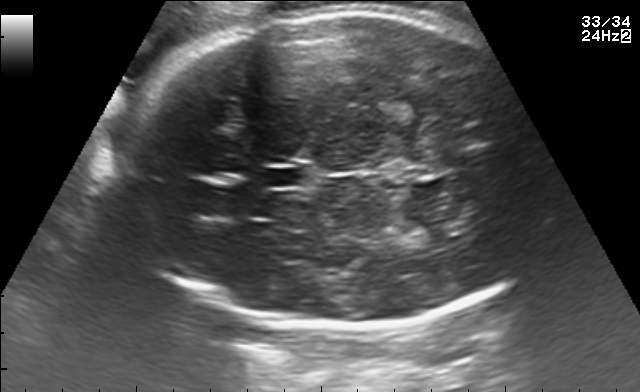
Fetal brain, trans-thalamic plane. Give [x1,y1,x2,y2] bounding boxes for each visible structure among: fetal head, CSP, LV.

Head: [119,11,547,329]
CSP: [264,169,306,186]